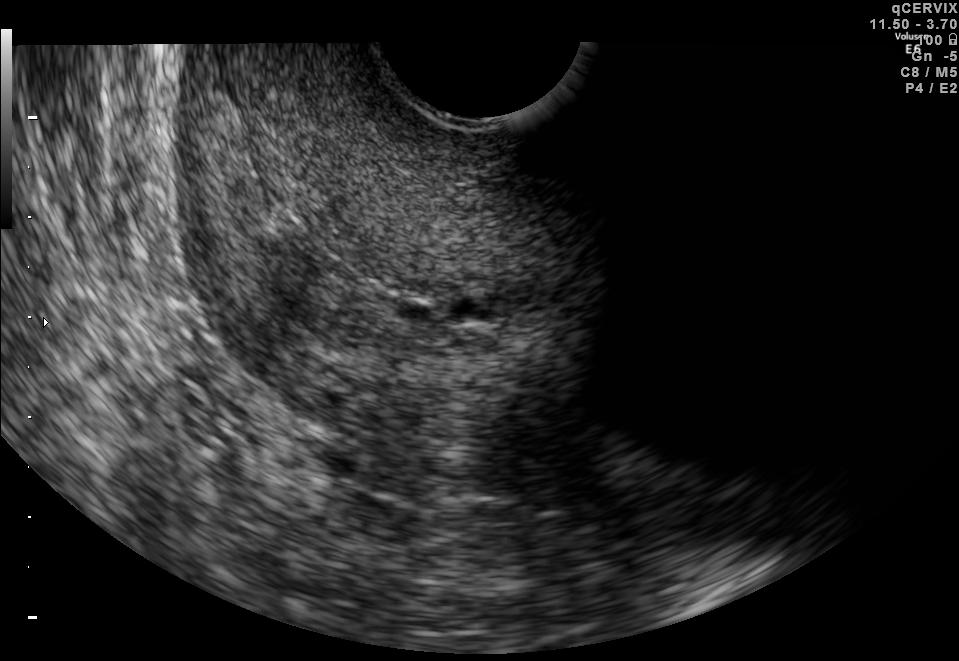
Which standard ultrasound plane is shown: fetal abdomen, fetal brain, fetal femur, fetal thorax, maternal cervix, or other? If it's fetal brain and one of the three standard brain planes (trans-thalamic, trans-cerebellum, trans-ventricular), name which.

Maternal cervix